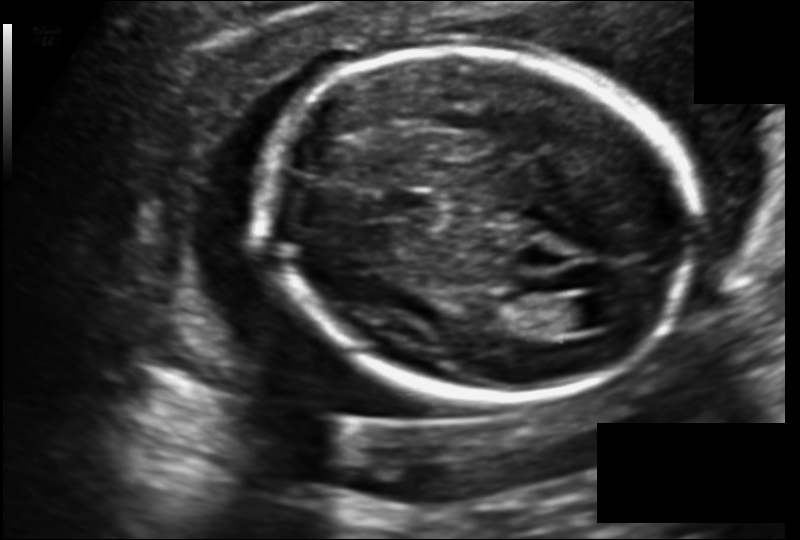
In this fetal head ultrasound, give the bounding box of the fetal head. Image width: 111.6 mm.

[263,47,692,398]